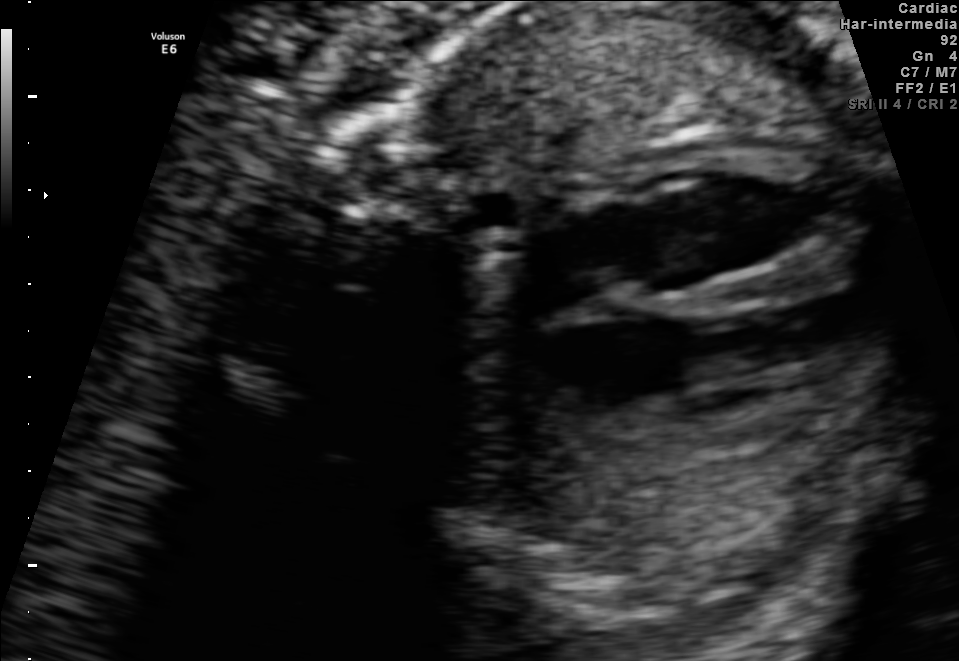
This is a 2D ultrasound frame. Does it show fetal abdomen, fetal brain, fetal femur, fetal thorax, maternal cervix, or other? If it's fetal brain and one of the three standard brain planes (trans-thalamic, trans-cerebellum, trans-ventricular), name which.

Fetal thorax